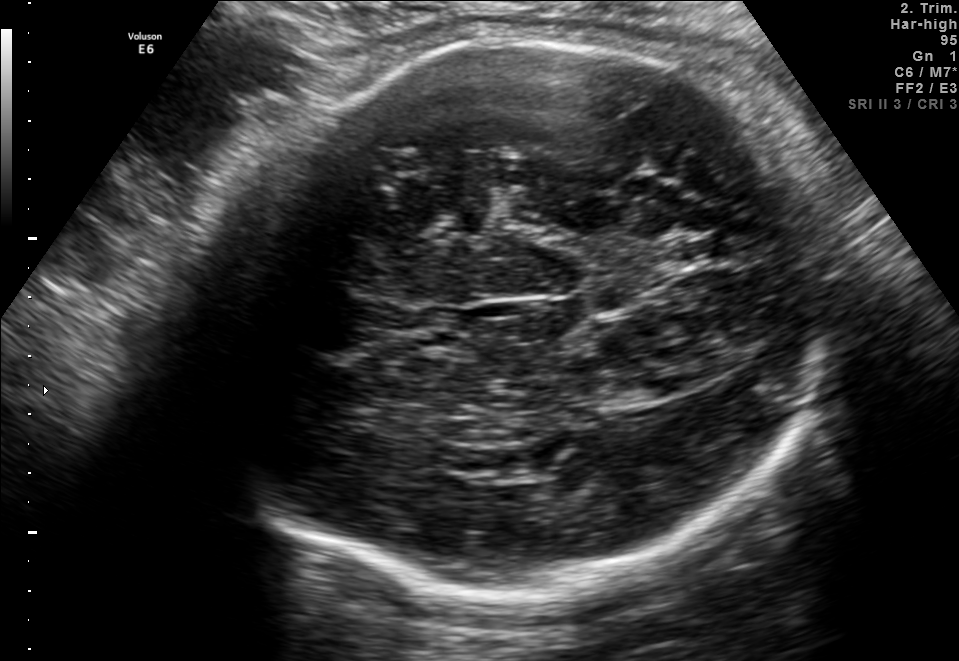
Fetal brain, trans-thalamic plane. Give [x1,y1,x2,y2] bounding boxes for each visible structure among: fetal head, CSP, LV.

Head: [181,37,816,602]